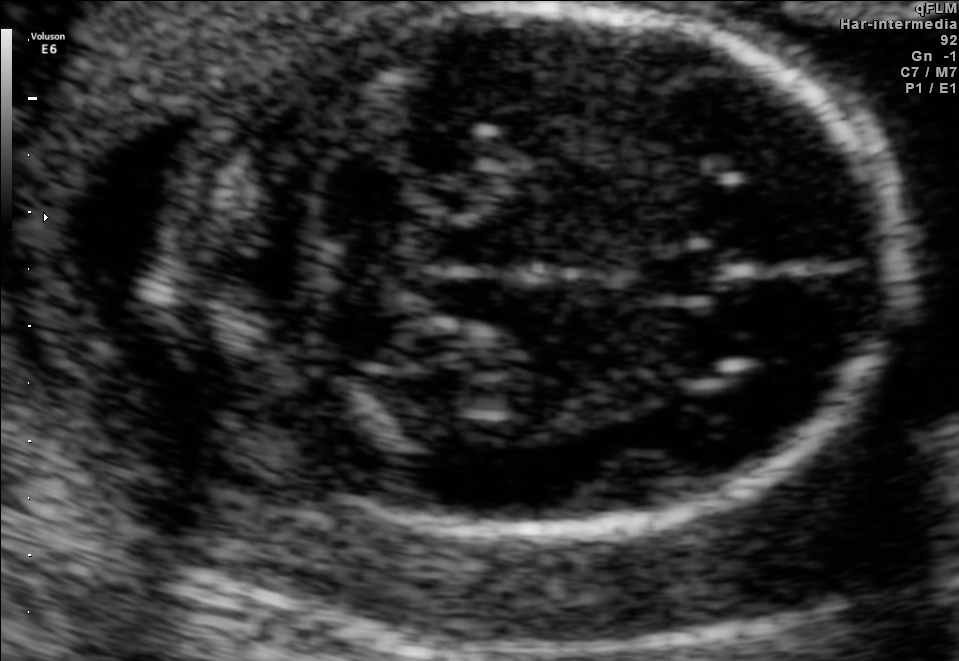
In this fetal brain, trans-cerebellum plane, give the bounding box of the fetal head.

[175,6,896,531]